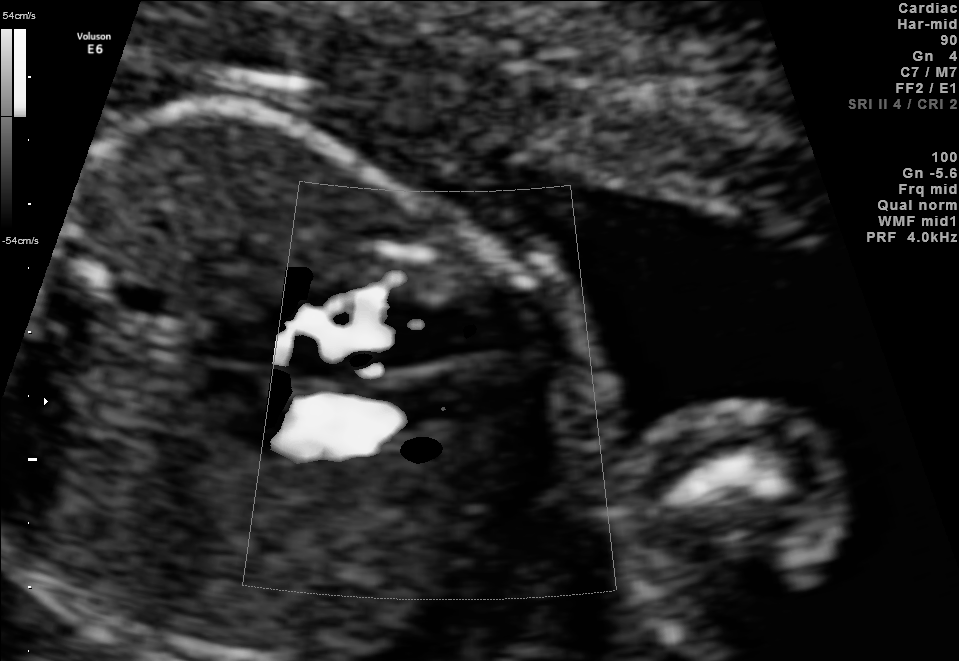
This is a 2D ultrasound frame. Does it show fetal abdomen, fetal brain, fetal femur, fetal thorax, maternal cervix, or other? If it's fetal brain and one of the three standard brain planes (trans-thalamic, trans-cerebellum, trans-ventricular), name which.

Other